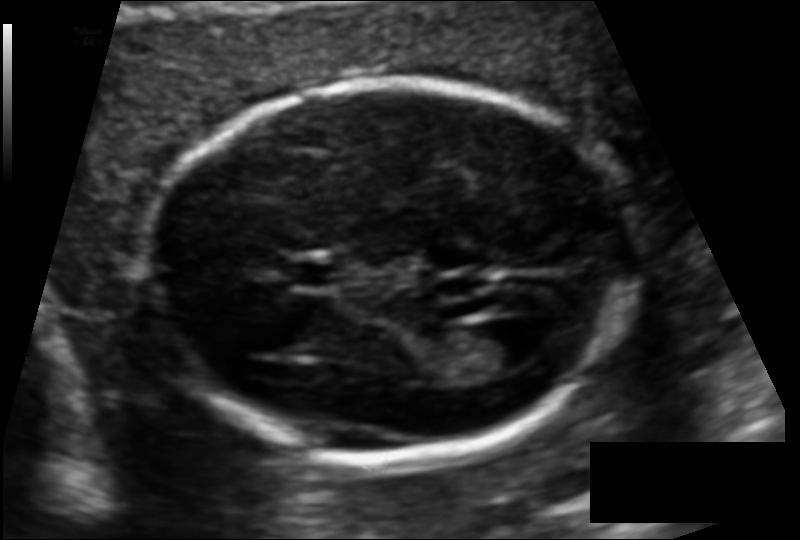
In this fetal head ultrasound, give bounding boxes for the head outline, cavum septum pellucidum (CSP), and lateral ventricle (LV), where visible. Image width: 88.0 mm.

Head: [147,79,633,457]
CSP: [287,263,343,286]
Lateral ventricle: [462,309,552,380]